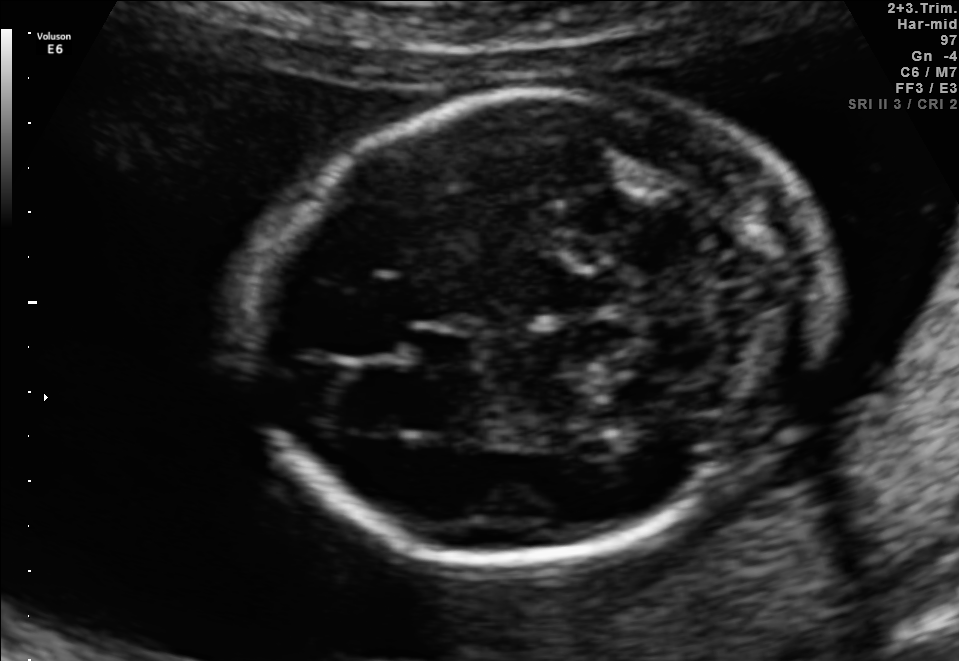
Fetal brain, trans-cerebellum plane. Locate the cavum septum pellucidum.

CSP: [411,323,476,369]